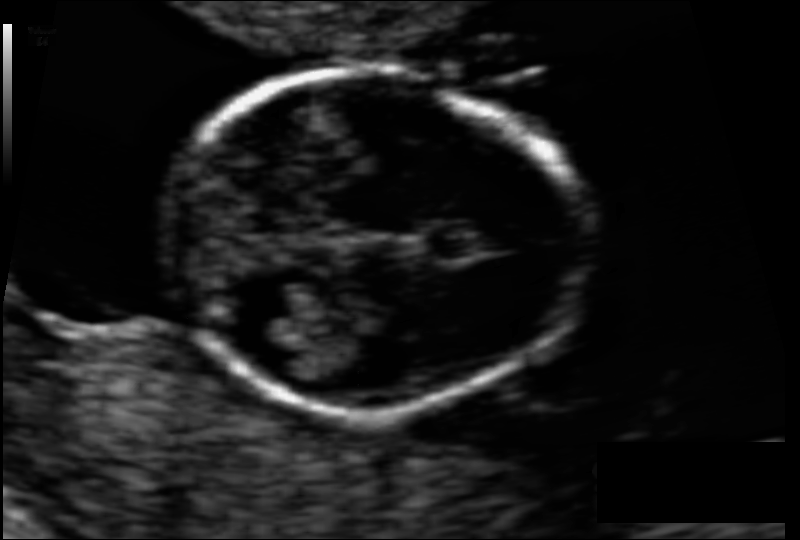
Fetal head ultrasound. Image width: 52.1 mm. Where is the cavum septum pellucidum?

CSP bounding box: [429,221,495,263]